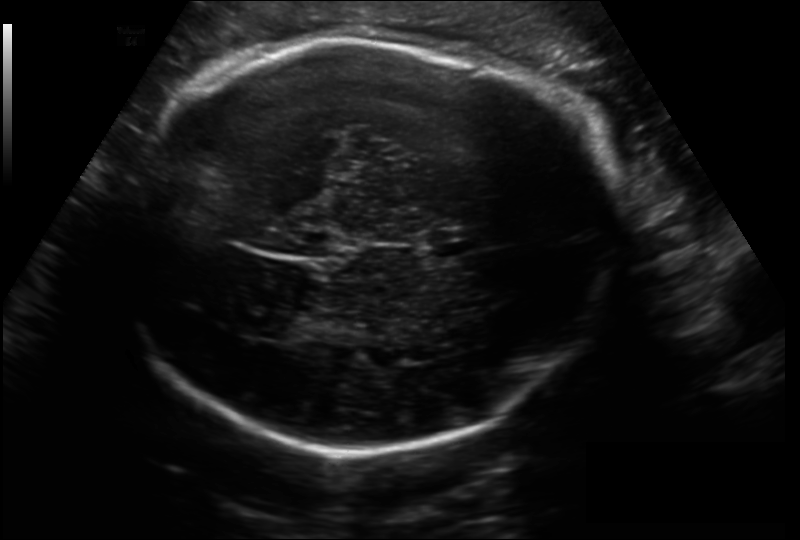
Fetal head ultrasound. Image width: 164.9 mm. Locate the fetal head and, if visible, the cavum septum pellucidum (CSP) and lateral ventricle (LV). Give bounding boxes as [x1,y1,x2,y2].

Head: [109,40,619,453]
CSP: [427,225,480,259]
Lateral ventricle: [224,300,292,341]